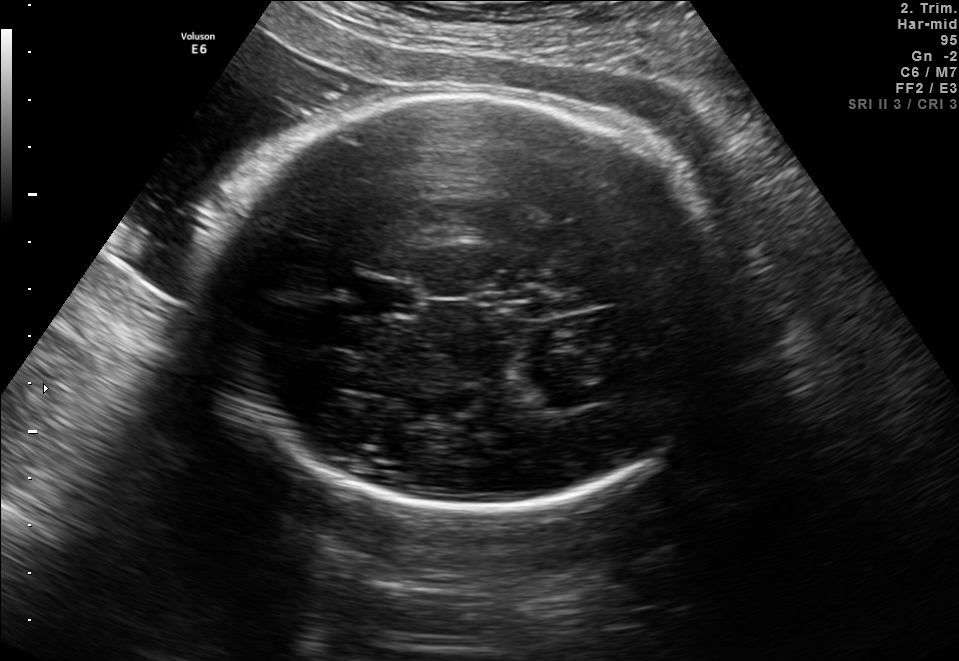
This is a 2D ultrasound frame. Does it show fetal abdomen, fetal brain, fetal femur, fetal thorax, maternal cervix, or other? If it's fetal brain and one of the three standard brain planes (trans-thalamic, trans-cerebellum, trans-ventricular), name which.

Fetal brain (trans-thalamic plane)